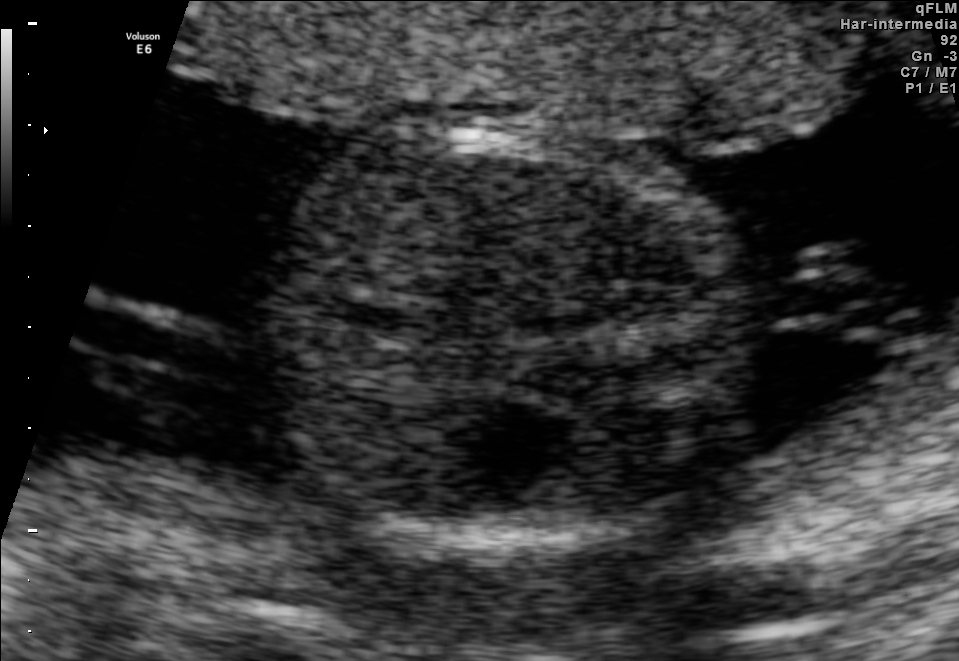
This is a 2D ultrasound frame. Does it show fetal abdomen, fetal brain, fetal femur, fetal thorax, maternal cervix, or other? If it's fetal brain and one of the three standard brain planes (trans-thalamic, trans-cerebellum, trans-ventricular), name which.

Fetal abdomen